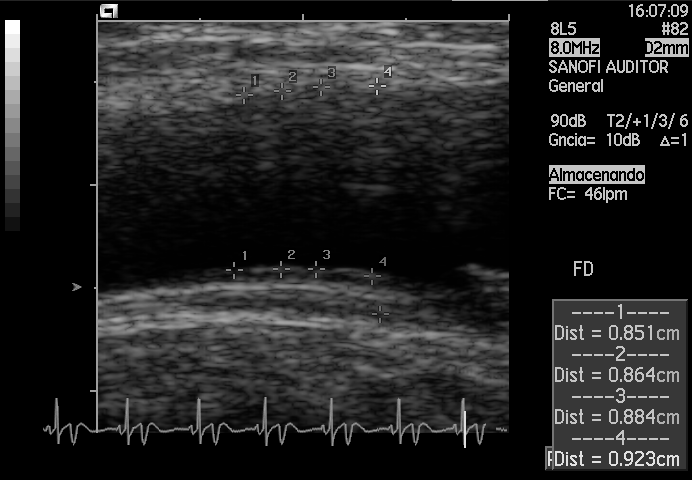
This is a 2D ultrasound frame. Does it show fetal abdomen, fetal brain, fetal femur, fetal thorax, maternal cervix, or other? If it's fetal brain and one of the three standard brain planes (trans-thalamic, trans-cerebellum, trans-ventricular), name which.

Other